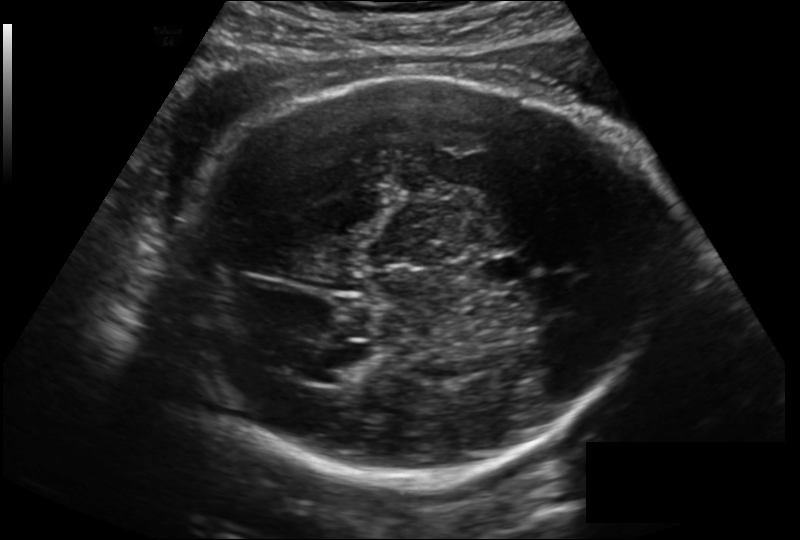
Fetal head ultrasound. Image width: 159.3 mm. Locate the lateral ventricle.

Lateral ventricle: [313,348,372,386]